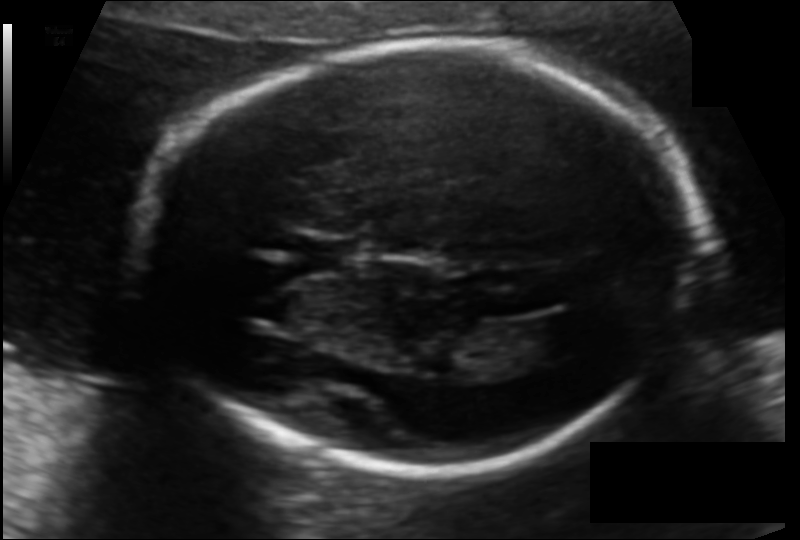
Fetal head ultrasound. Image width: 97.4 mm. Locate the fetal head.

Head: [142,46,697,470]